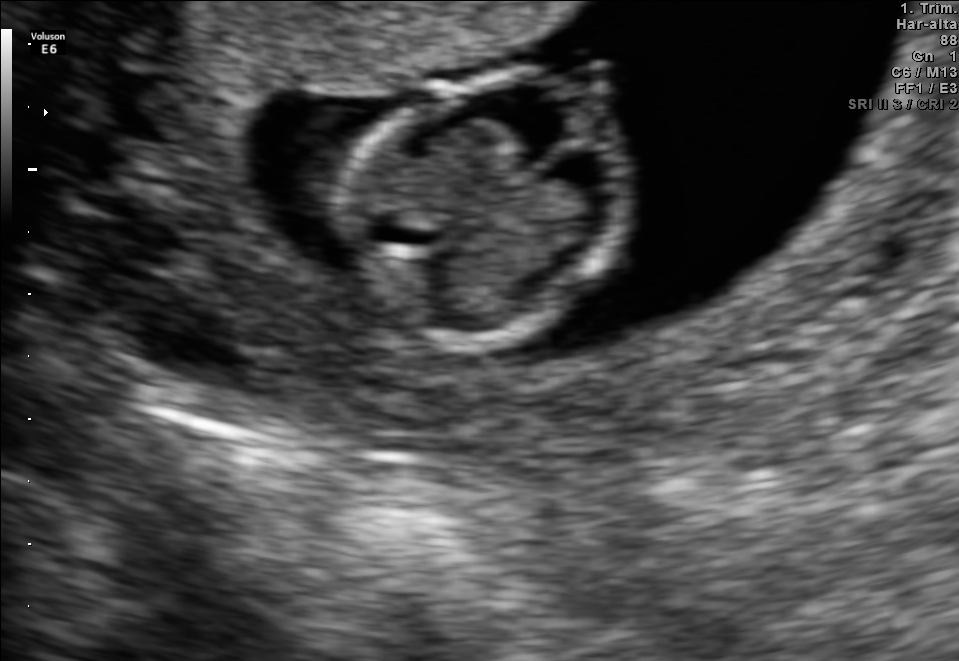
Fetal brain, trans-thalamic plane. Give [x1,y1,x2,y2] bounding boxes for each visible structure among: fetal head, CSP, LV.

Head: [347,70,638,341]